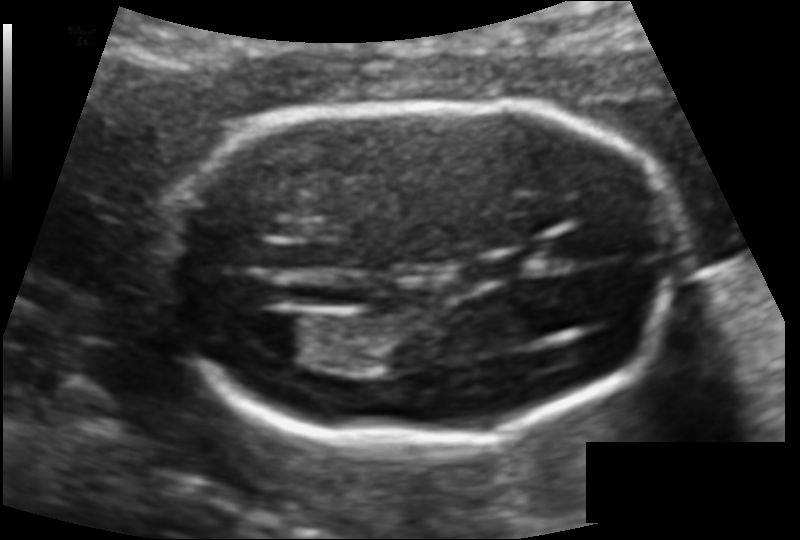
Fetal head ultrasound. Image width: 87.1 mm. Where is the lateral ventricle?

Lateral ventricle bounding box: [229,307,312,359]